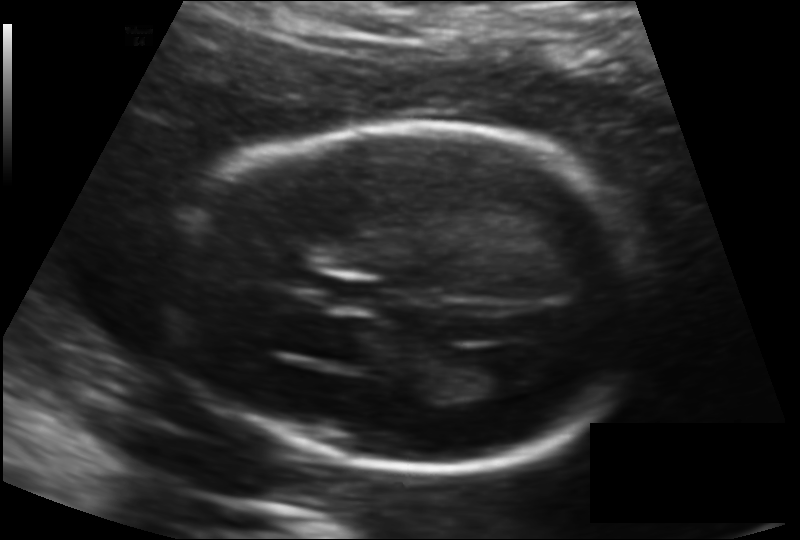
In this fetal head ultrasound, give the bounding box of the fetal head. Image width: 108.1 mm.

[166,123,649,469]